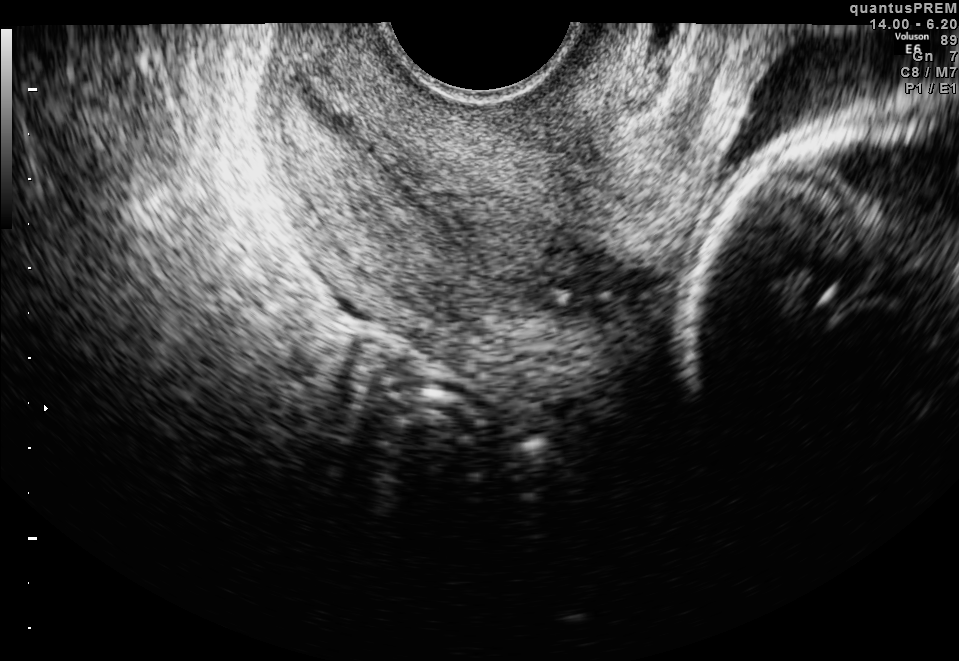
Classify this ultrasound image as one of these — fetal abdomen, fetal brain, fetal femur, fetal thorax, maternal cervix, or other. If it's fetal brain and one of the three standard brain planes (trans-thalamic, trans-cerebellum, trans-ventricular), name which.

Maternal cervix